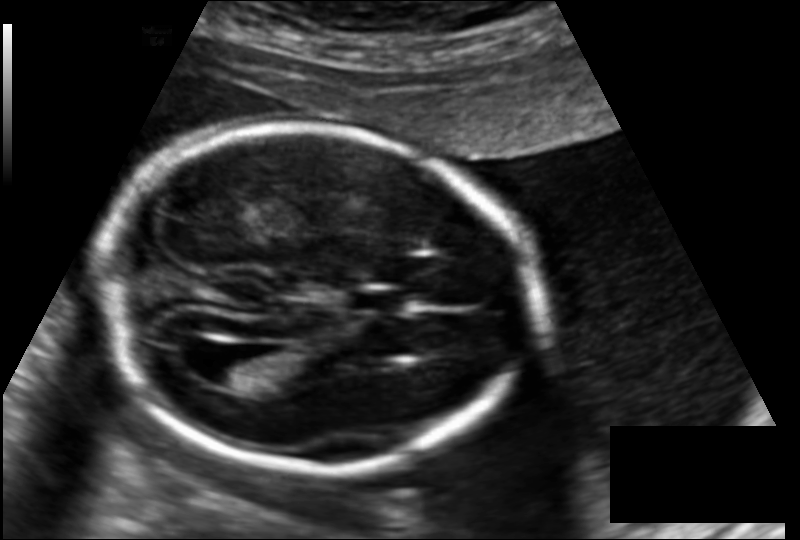
Estimate the fetal head circumference from this 2D ultrasound.

Head circumference: 184.1 mm (image width 115.9 mm).